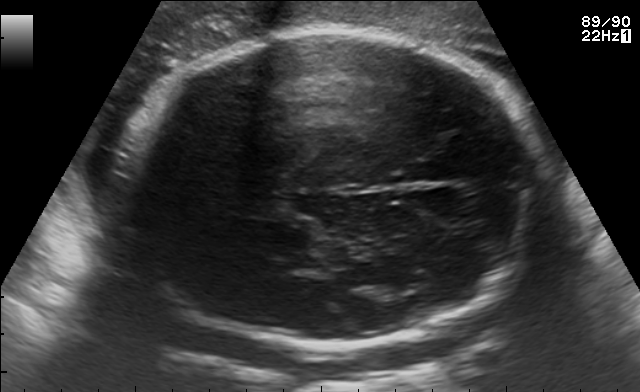
Identify the standard plane in this ultrasound image: fetal abdomen, fetal brain, fetal femur, fetal thorax, maternal cervix, or other. If it's fetal brain and one of the three standard brain planes (trans-thalamic, trans-cerebellum, trans-ventricular), name which.

Fetal brain (trans-thalamic plane)